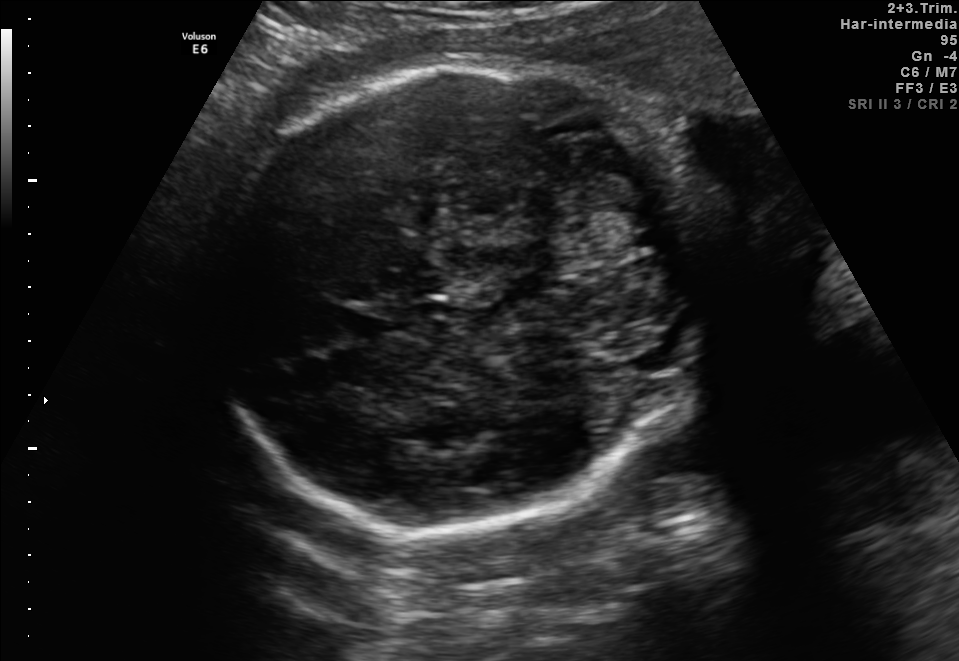
Fetal brain, trans-cerebellum plane. Locate the fetal head and, if visible, the cavum septum pellucidum (CSP) and lateral ventricle (LV). Give bounding boxes as [x1,y1,x2,y2].

Head: [213,57,722,534]